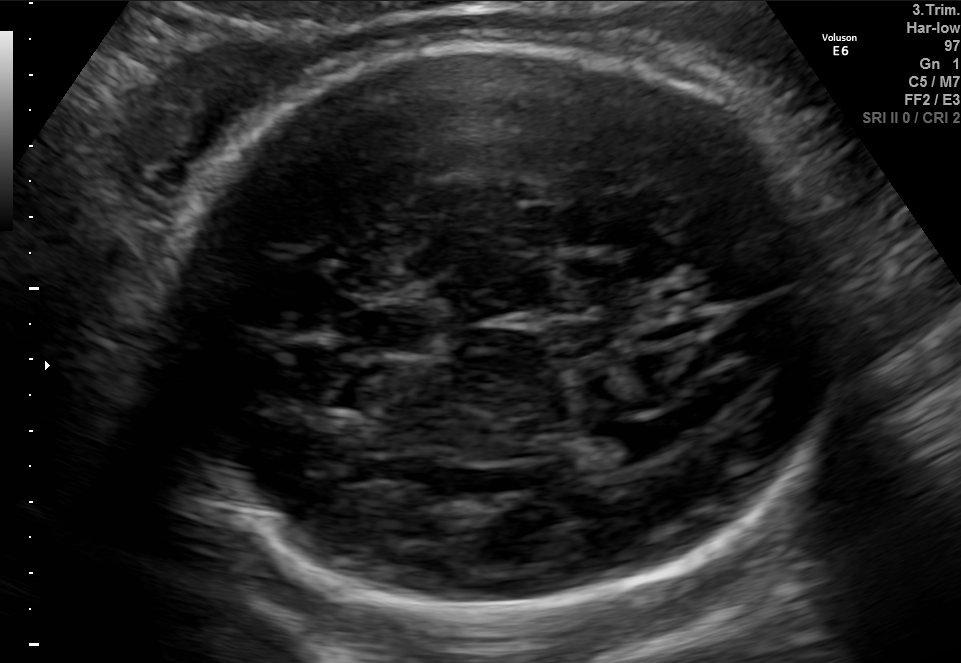
Fetal brain, trans-ventricular plane. Locate the lateral ventricle.

Lateral ventricle: [598,410,688,473]